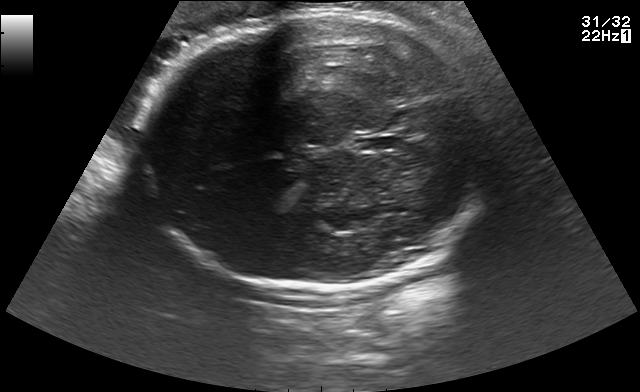
This is a 2D ultrasound frame. Does it show fetal abdomen, fetal brain, fetal femur, fetal thorax, maternal cervix, or other? If it's fetal brain and one of the three standard brain planes (trans-thalamic, trans-cerebellum, trans-ventricular), name which.

Fetal brain (trans-thalamic plane)